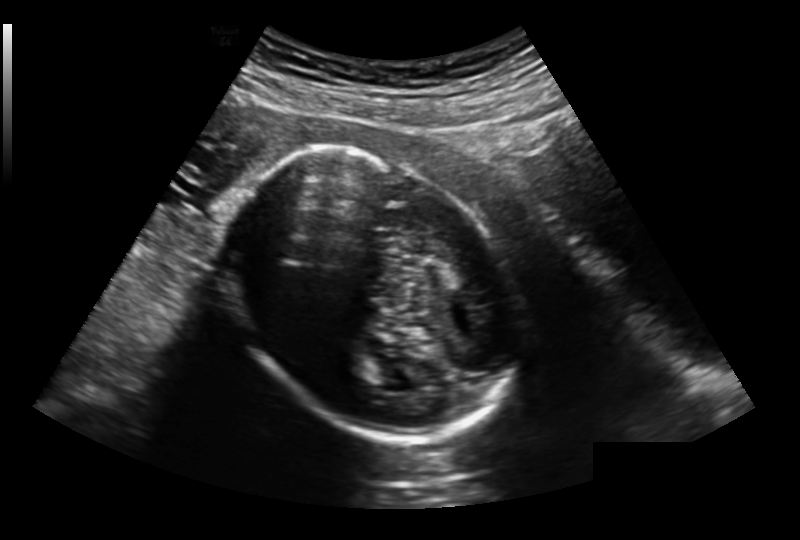
From this fetal ultrasound, estimate the head circumference (image width 170.5 mm).

Head circumference: 201.9 mm.